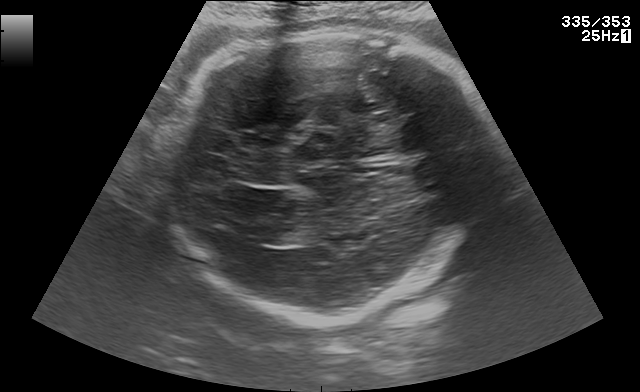
Fetal brain, trans-thalamic plane. Where is the fetal head?

Head bounding box: [169,26,502,321]